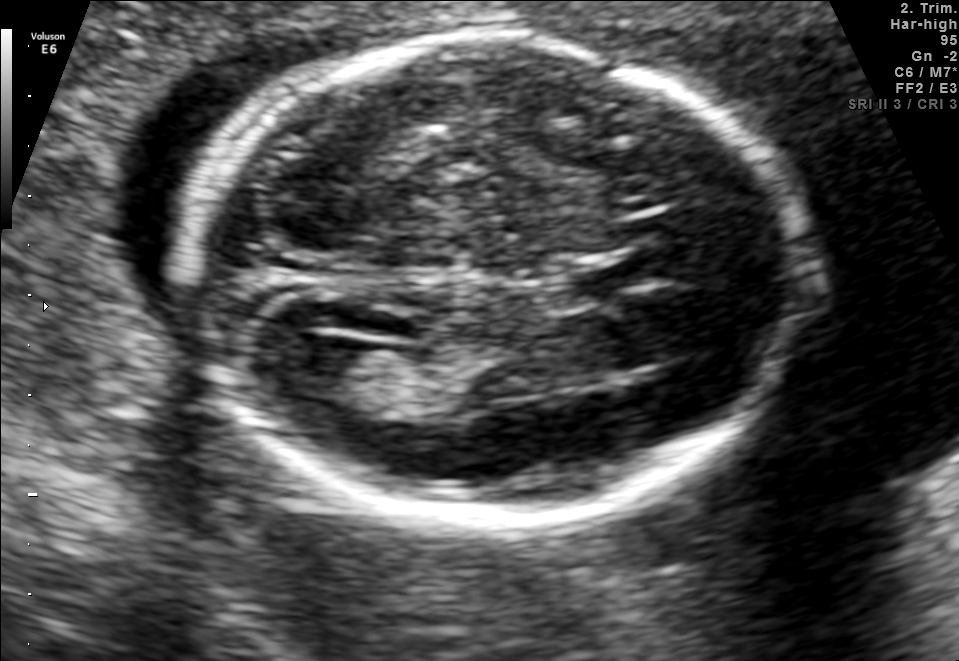
Fetal brain, trans-ventricular plane. Locate the fetal head and, if visible, the cavum septum pellucidum (CSP) and lateral ventricle (LV). Give bounding boxes as [x1,y1,x2,y2].

Head: [173,30,822,533]
CSP: [530,238,668,314]
Lateral ventricle: [264,326,377,409]